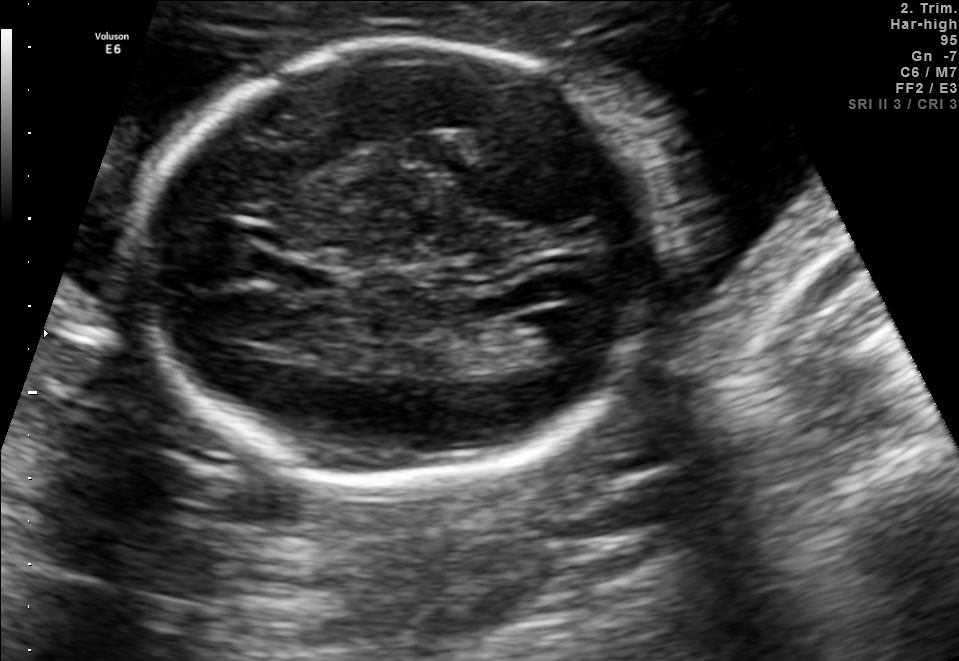
Fetal brain, trans-ventricular plane. Where is the lateral ventricle?

Lateral ventricle bounding box: [519,298,614,362]